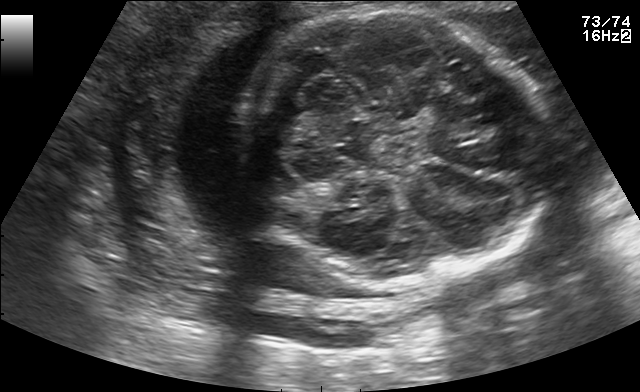
Fetal brain, trans-thalamic plane. Locate the fetal head.

Head: [230,7,552,283]